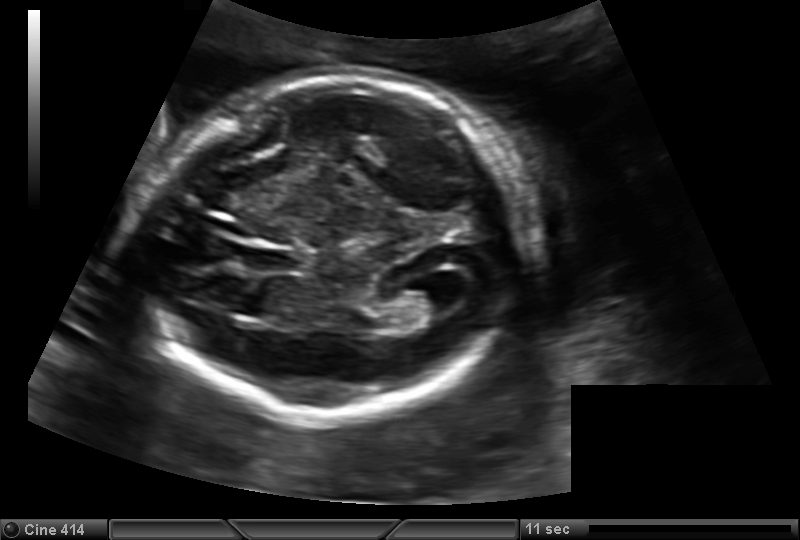
In this fetal head ultrasound, give the bounding box of the cavum septum pellucidum. Image width: 120.0 mm.

[243,245,295,273]